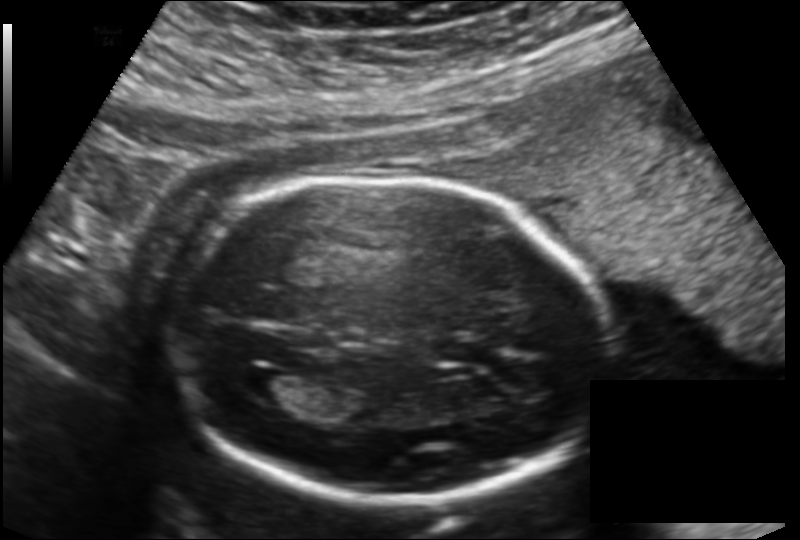
Fetal head ultrasound. Image width: 120.4 mm. Where is the fetal head?

Head bounding box: [164,176,604,502]